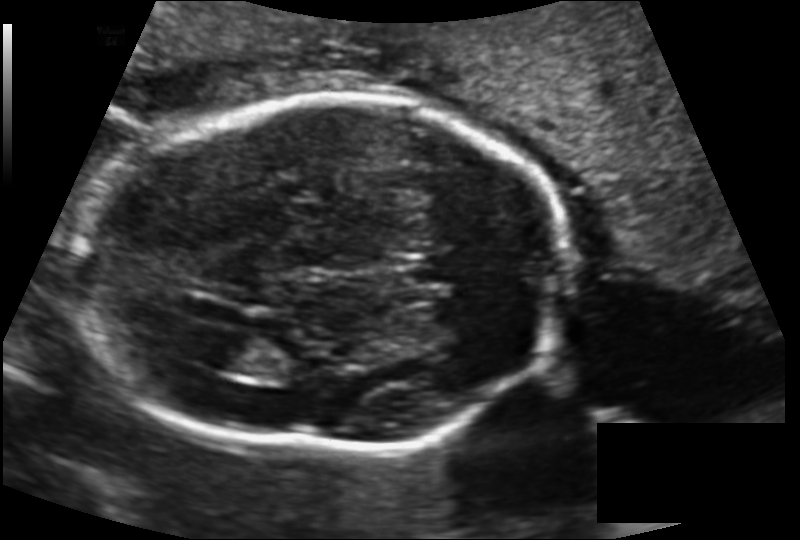
Fetal head ultrasound. Image width: 114.0 mm. Locate the cavum septum pellucidum.

CSP: [401,255,462,285]